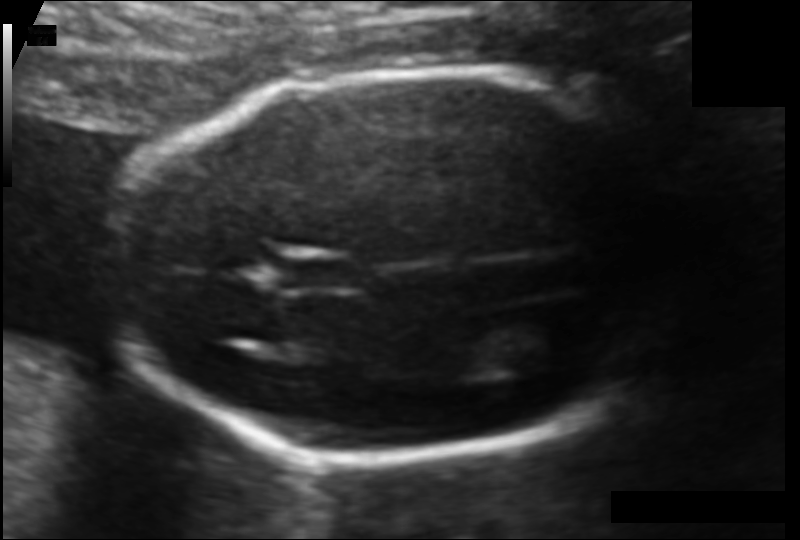
Fetal head ultrasound. Image width: 82.3 mm. Where is the fetal head?

Head bounding box: [114,71,669,464]